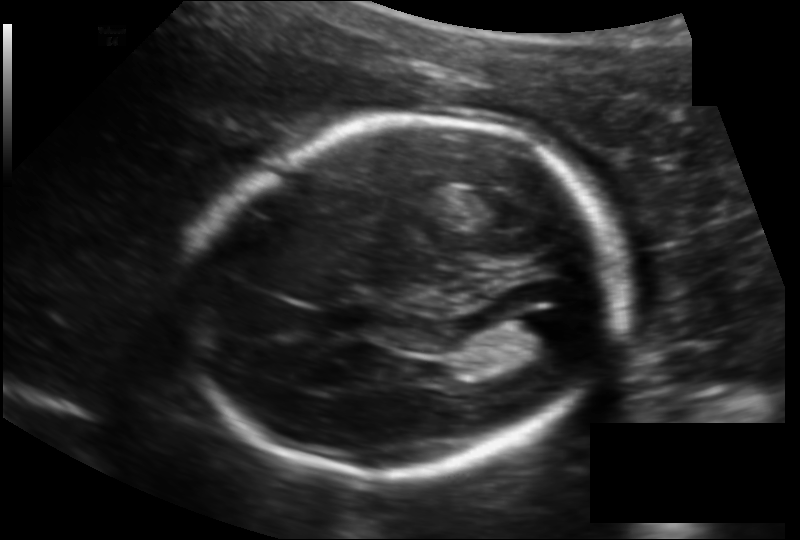
Fetal head ultrasound. Image width: 115.9 mm. Locate the fetal head and, if visible, the cavum septum pellucidum (CSP) and lateral ventricle (LV). Give bounding boxes as [x1,y1,x2,y2].

Head: [190,118,618,476]
Lateral ventricle: [498,305,576,366]